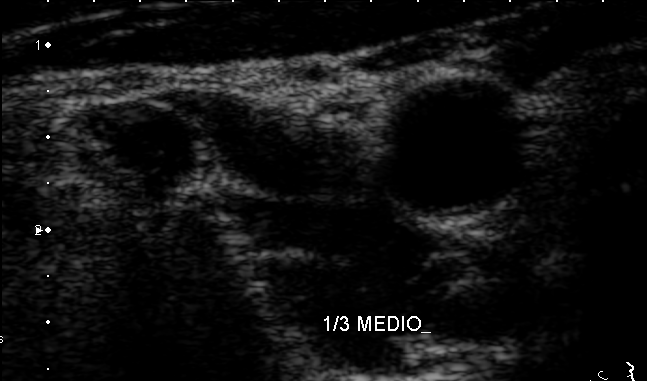
Which standard ultrasound plane is shown: fetal abdomen, fetal brain, fetal femur, fetal thorax, maternal cervix, or other? If it's fetal brain and one of the three standard brain planes (trans-thalamic, trans-cerebellum, trans-ventricular), name which.

Other